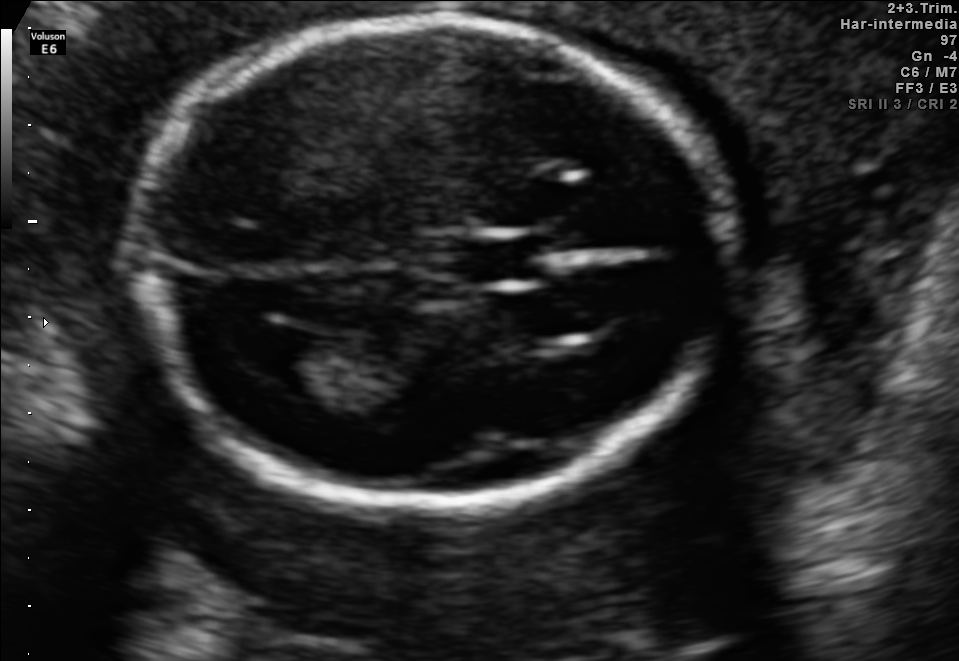
Which standard ultrasound plane is shown: fetal abdomen, fetal brain, fetal femur, fetal thorax, maternal cervix, or other? If it's fetal brain and one of the three standard brain planes (trans-thalamic, trans-cerebellum, trans-ventricular), name which.

Fetal brain (trans-ventricular plane)